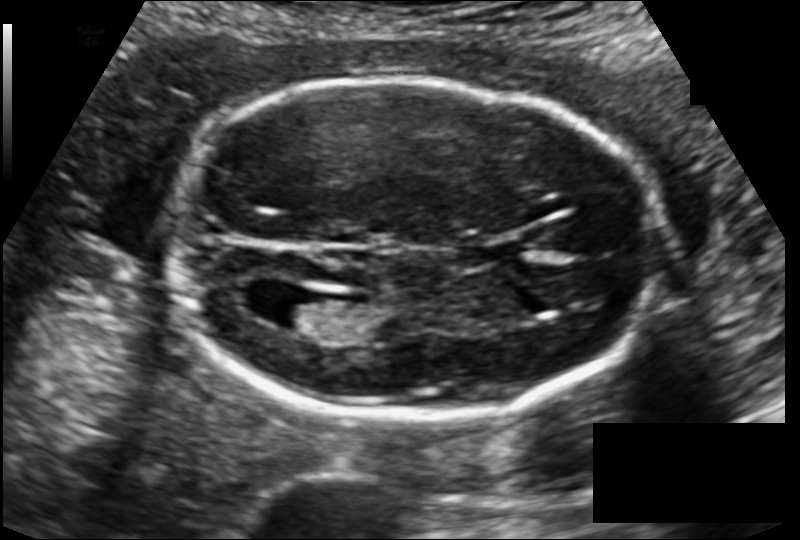
Estimate the fetal head circumference from this 2D ultrasound.

Head circumference: 174.7 mm (image width 103.4 mm).